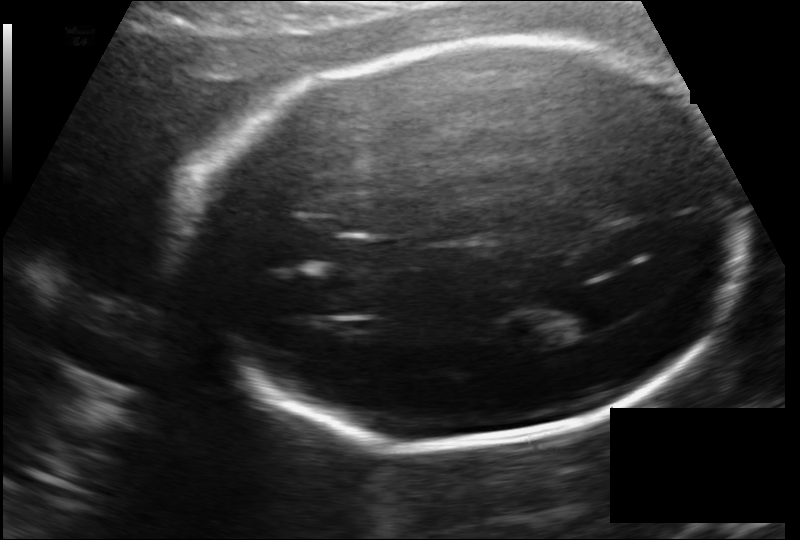
Fetal head ultrasound. Image width: 112.6 mm. Locate the lateral ventricle.

Lateral ventricle: [525,285,622,348]